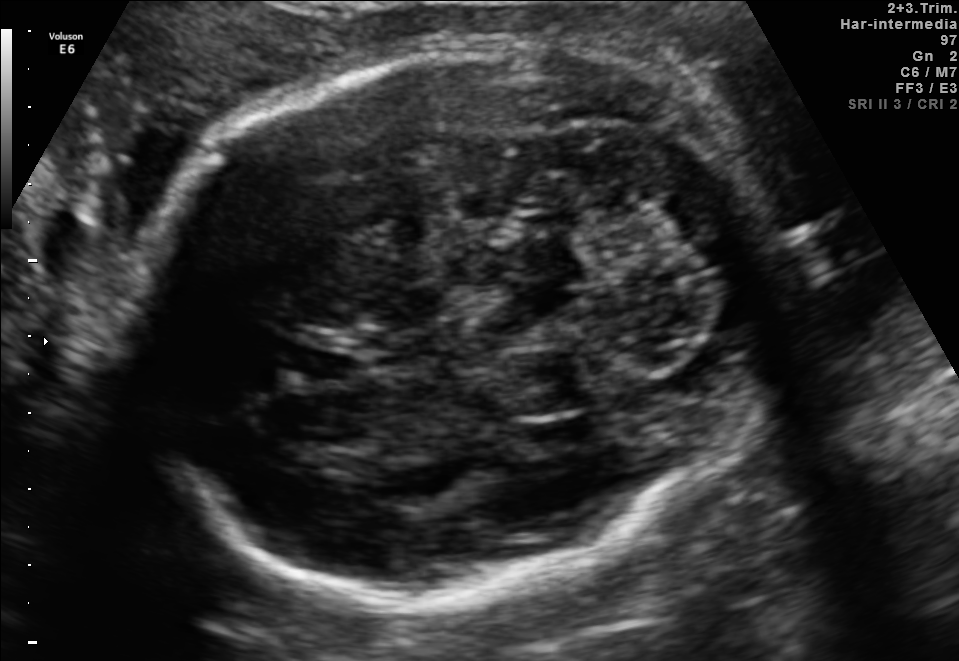
Fetal brain, trans-cerebellum plane. Locate the fetal head.

Head: [131,42,780,585]